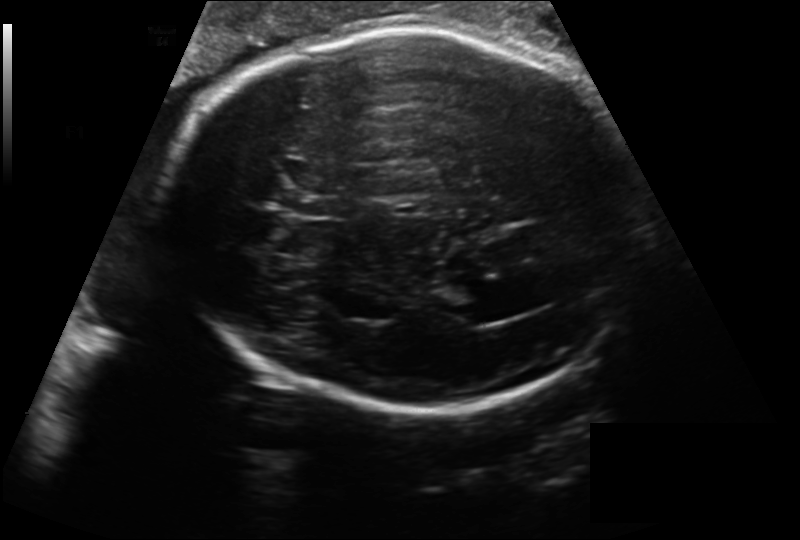
In this fetal head ultrasound, give the bounding box of the lateral ventricle. Image width: 174.3 mm.

[448,297,505,330]